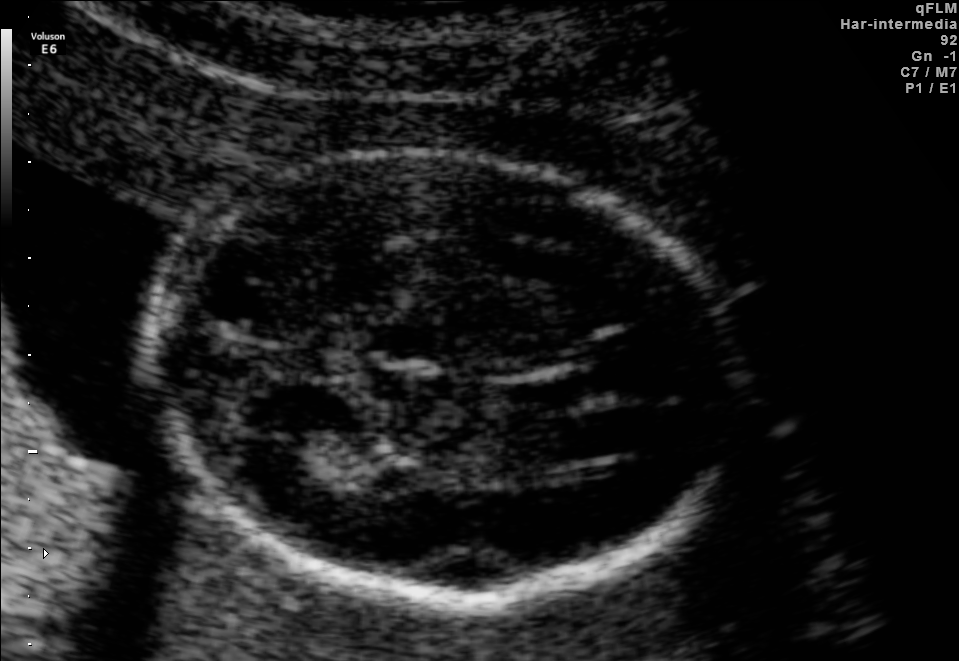
Fetal brain, trans-thalamic plane. Locate the fetal head.

Head: [147,155,738,596]